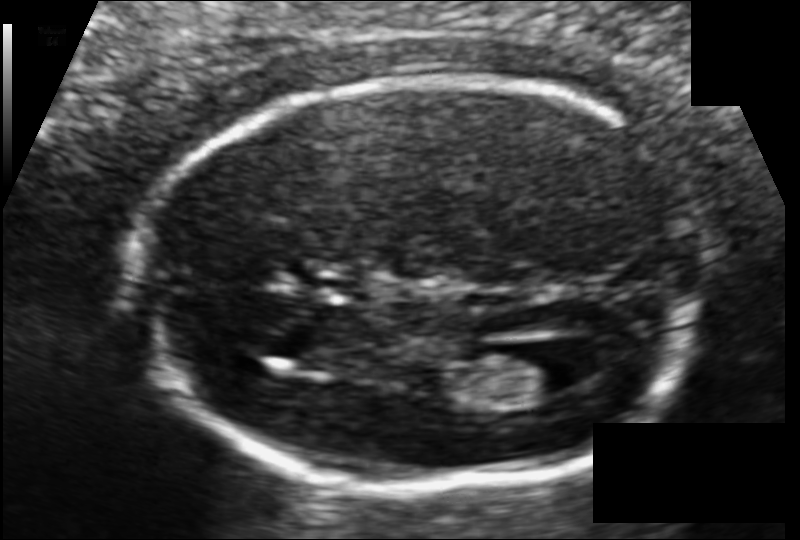
Fetal head ultrasound. Image width: 83.6 mm. Locate the fetal head and, if visible, the cavum septum pellucidum (CSP) and lateral ventricle (LV). Give bounding boxes as [x1,y1,x2,y2].

Head: [136,79,702,492]
Lateral ventricle: [493,336,589,405]